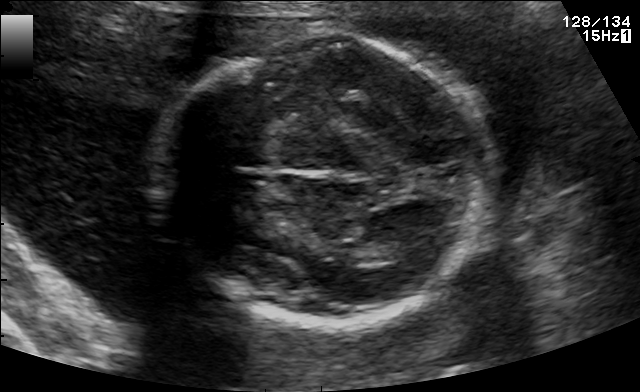
In this fetal brain, trans-thalamic plane, give bounding boxes for the head outline, cavum septum pellucidum (CSP), and lateral ventricle (LV), where visible.

Head: [153,38,495,323]
Lateral ventricle: [369,235,427,266]